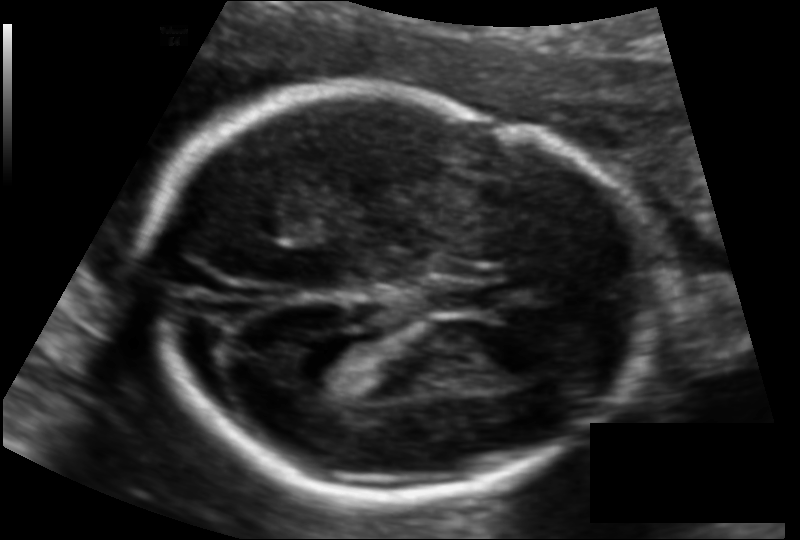
Fetal head ultrasound. Image width: 93.9 mm. Locate the lateral ventricle.

Lateral ventricle: [284,325,372,396]